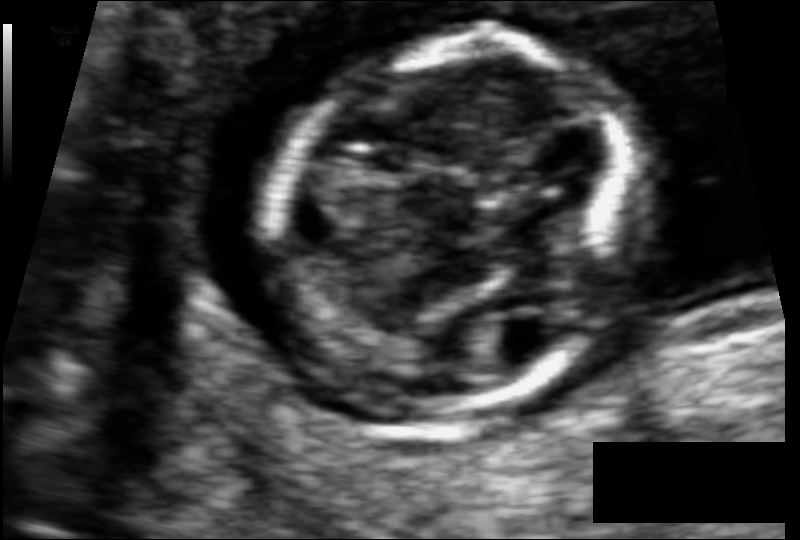
In this fetal head ultrasound, give bounding boxes for the head outline, cavum septum pellucidum (CSP), and lateral ventricle (LV), where visible. Image width: 49.9 mm.

Head: [269,33,636,415]